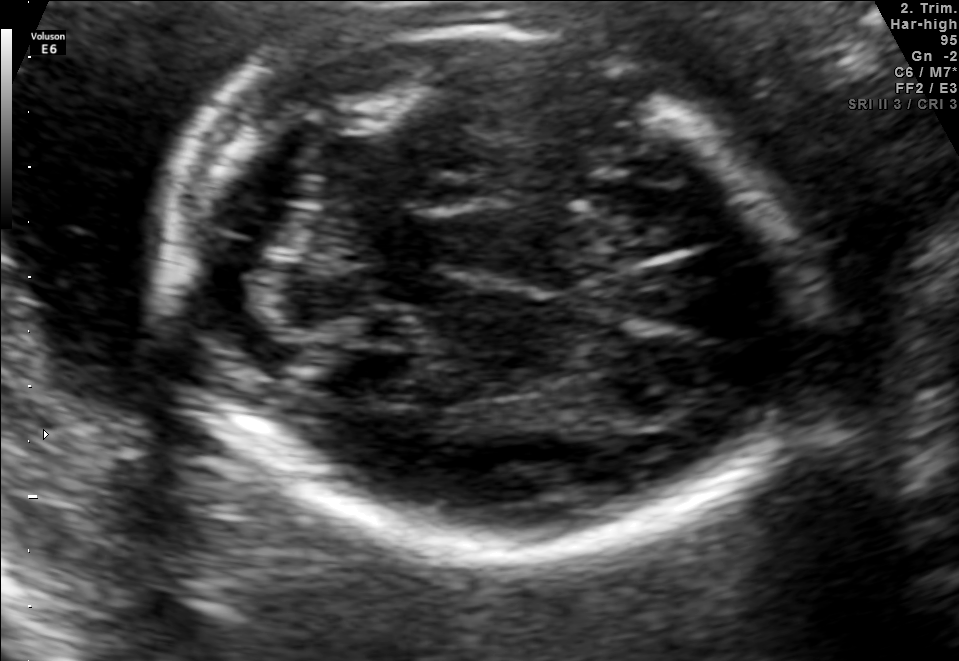
In this fetal brain, trans-cerebellum plane, give bounding boxes for the head outline, cavum septum pellucidum (CSP), and lateral ventricle (LV), where visible.

Head: [159,20,792,557]